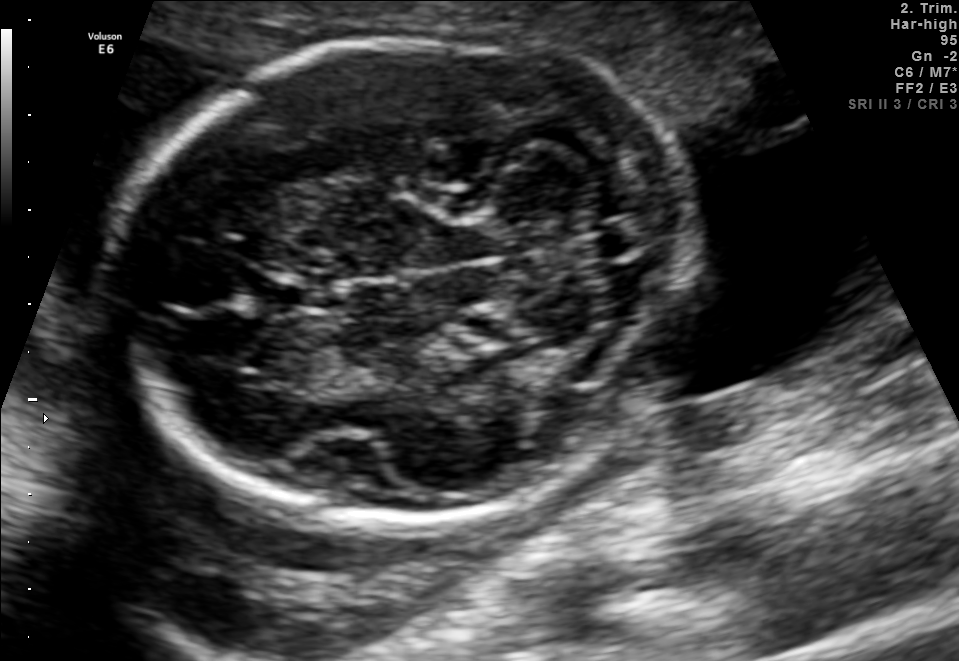
Which standard ultrasound plane is shown: fetal abdomen, fetal brain, fetal femur, fetal thorax, maternal cervix, or other? If it's fetal brain and one of the three standard brain planes (trans-thalamic, trans-cerebellum, trans-ventricular), name which.

Fetal brain (trans-cerebellum plane)